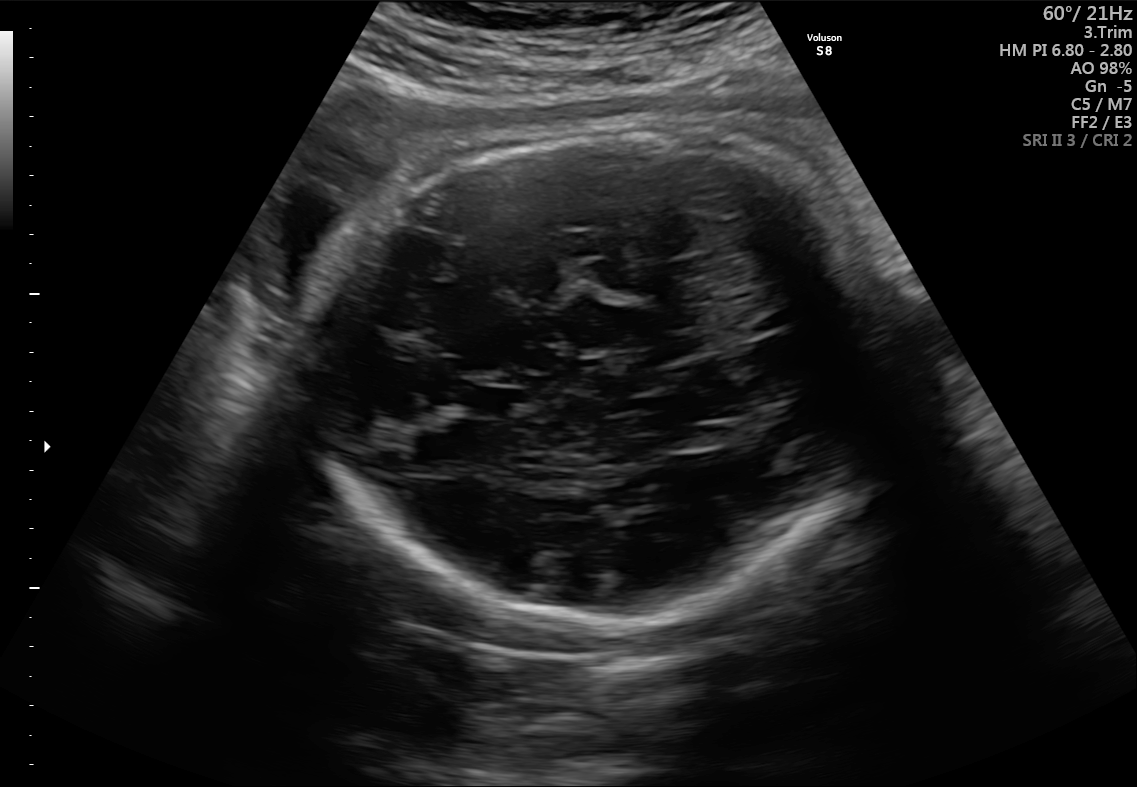
Fetal brain, trans-thalamic plane. Locate the fetal head and, if visible, the cavum septum pellucidum (CSP) and lateral ventricle (LV). Give bounding boxes as [x1,y1,x2,y2].

Head: [313,131,890,623]
CSP: [474,387,525,418]
Lateral ventricle: [670,421,734,452]